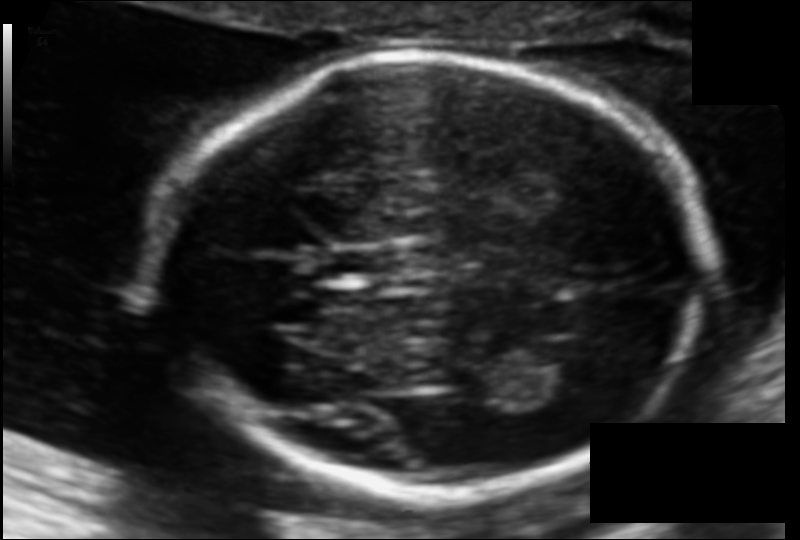
Measure the fetal head circumference shown in this ultrasound image. Image width: 86.8 mm.

Head circumference: 174.8 mm.